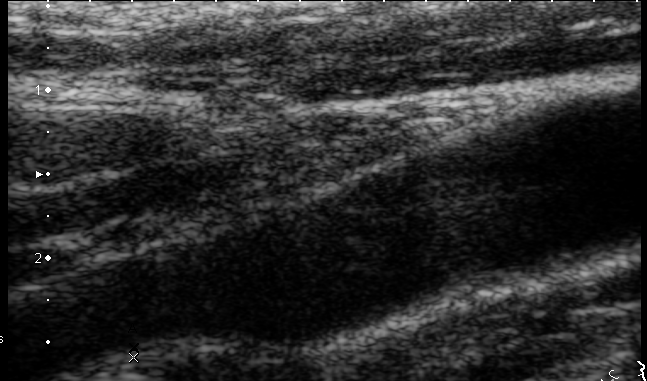
Which standard ultrasound plane is shown: fetal abdomen, fetal brain, fetal femur, fetal thorax, maternal cervix, or other? If it's fetal brain and one of the three standard brain planes (trans-thalamic, trans-cerebellum, trans-ventricular), name which.

Other